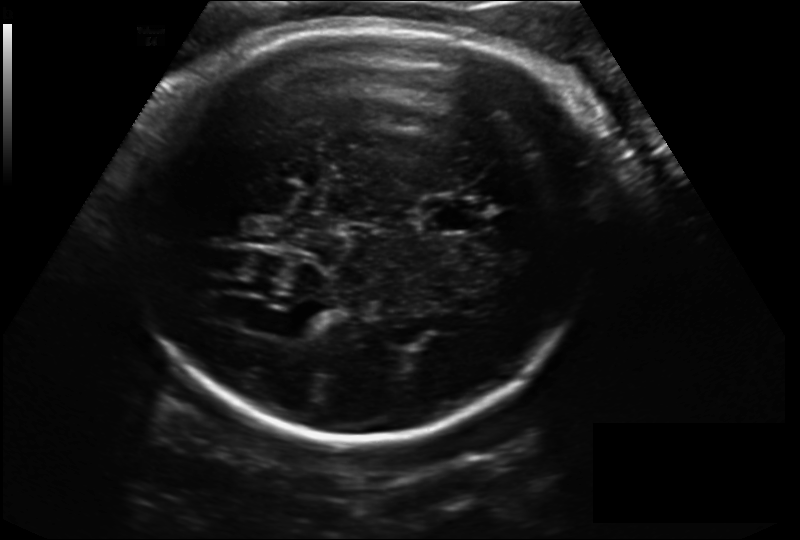
Fetal head ultrasound. Image width: 158.7 mm. Locate the fetal head.

Head: [133,22,603,438]